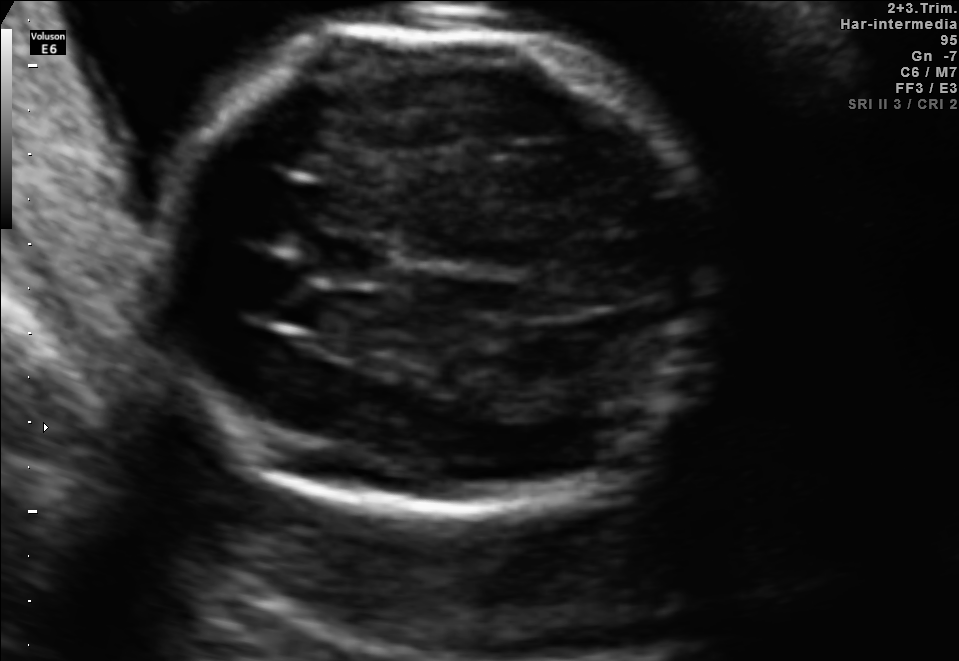
Identify the standard plane in this ultrasound image: fetal abdomen, fetal brain, fetal femur, fetal thorax, maternal cervix, or other. If it's fetal brain and one of the three standard brain planes (trans-thalamic, trans-cerebellum, trans-ventricular), name which.

Fetal brain (trans-thalamic plane)